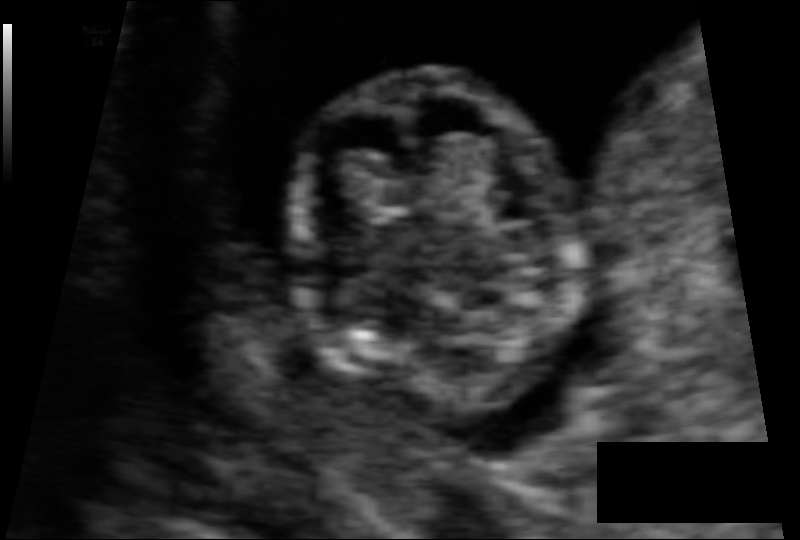
In this fetal head ultrasound, give the bounding box of the fetal head. Image width: 52.5 mm.

[289,70,585,427]